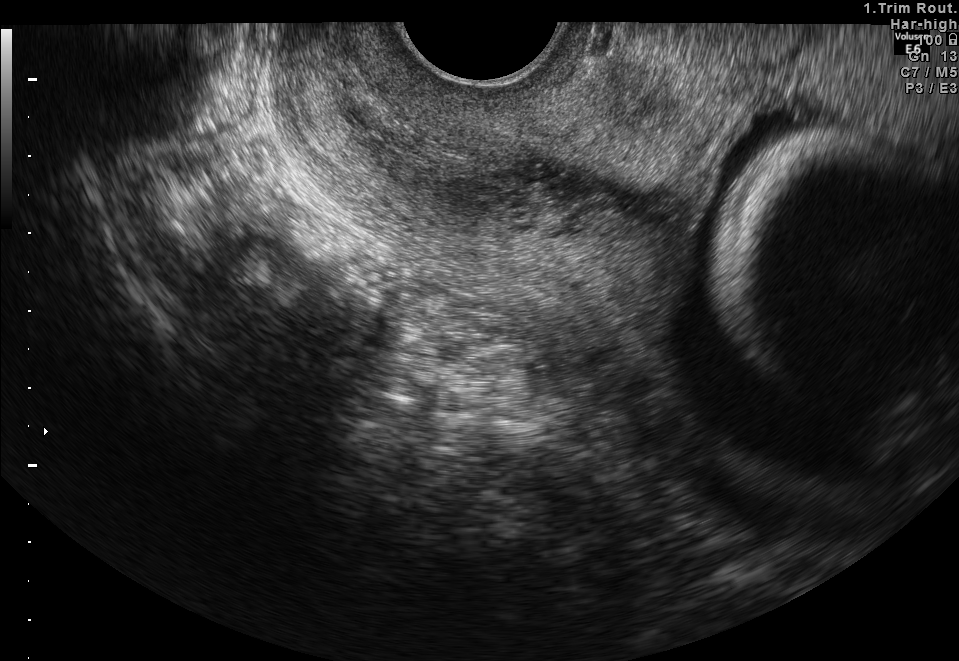
Classify this ultrasound image as one of these — fetal abdomen, fetal brain, fetal femur, fetal thorax, maternal cervix, or other. If it's fetal brain and one of the three standard brain planes (trans-thalamic, trans-cerebellum, trans-ventricular), name which.

Maternal cervix